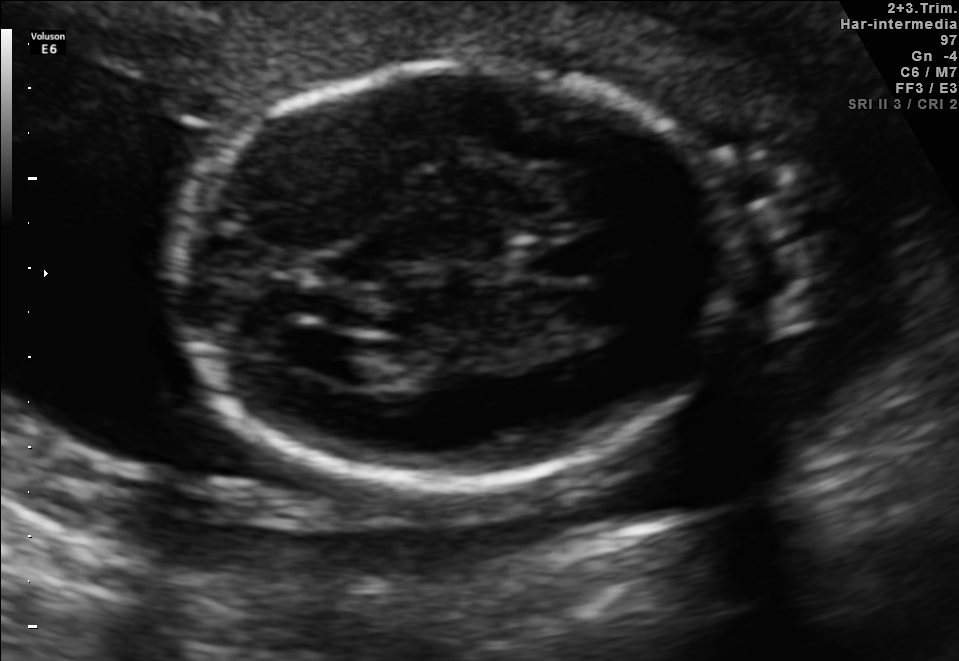
Fetal brain, trans-ventricular plane. Locate the fetal head.

Head: [158,58,759,495]